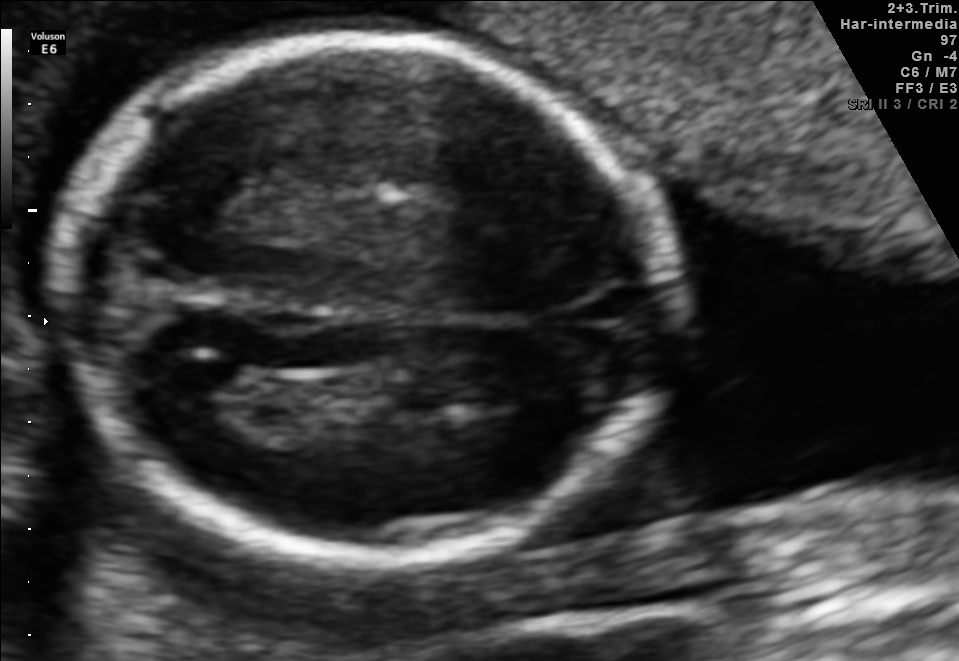
In this fetal brain, trans-thalamic plane, give the bounding box of the fetal head.

[60,38,671,559]